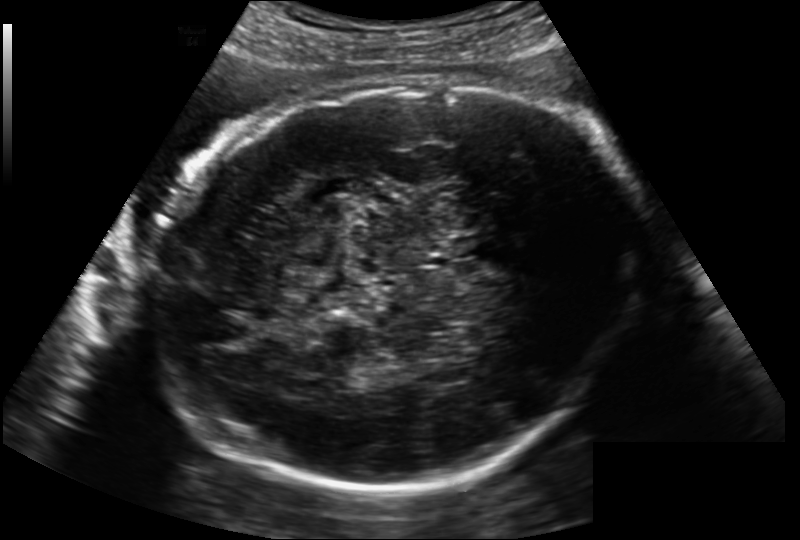
Estimate the fetal head circumference from this 2D ultrasound.

Head circumference: 294.7 mm (image width 161.8 mm).